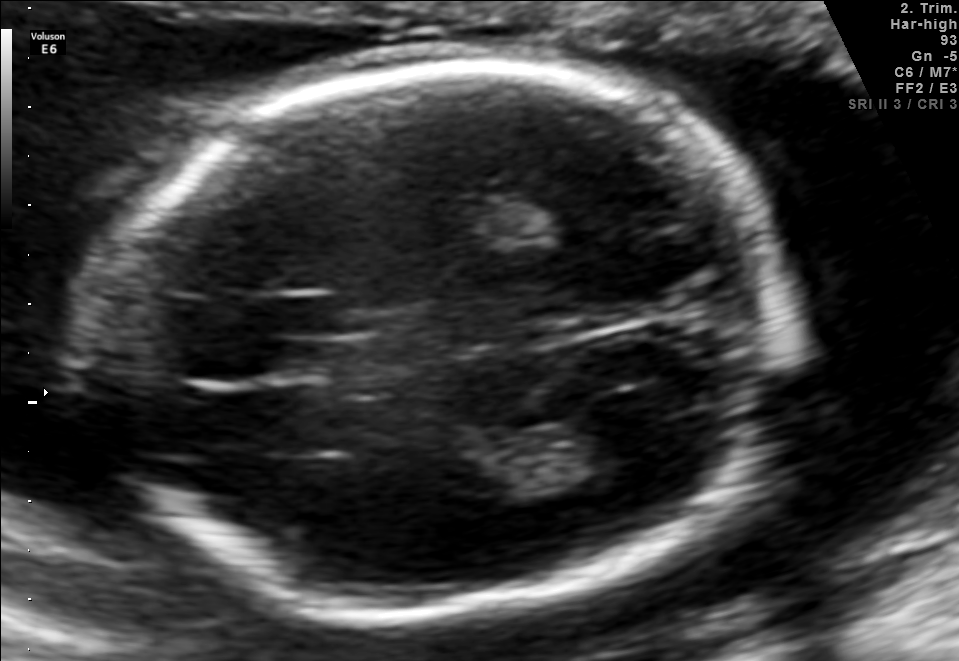
In this fetal brain, trans-thalamic plane, give the bounding box of the fetal head.

[94,67,785,610]